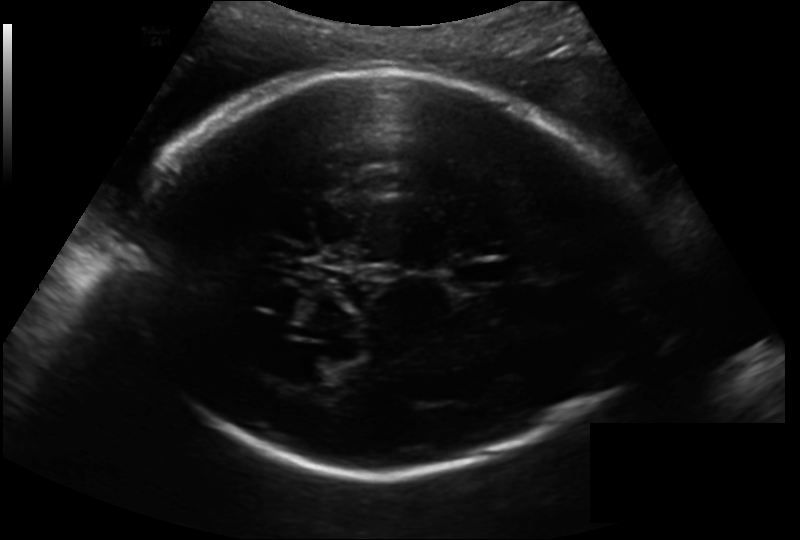
Fetal head ultrasound. Image width: 154.5 mm. Locate the fetal head.

Head: [128,71,640,474]